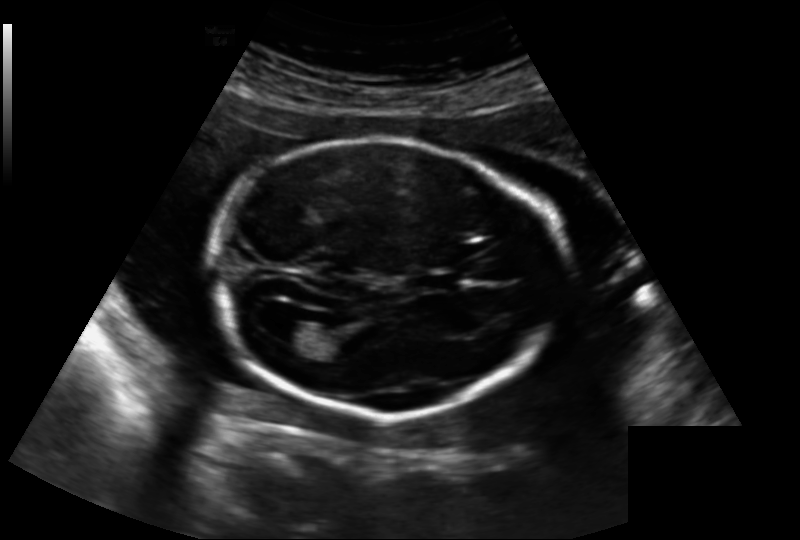
Fetal head ultrasound. Image width: 150.3 mm. Locate the fetal head.

Head: [210,139,563,416]